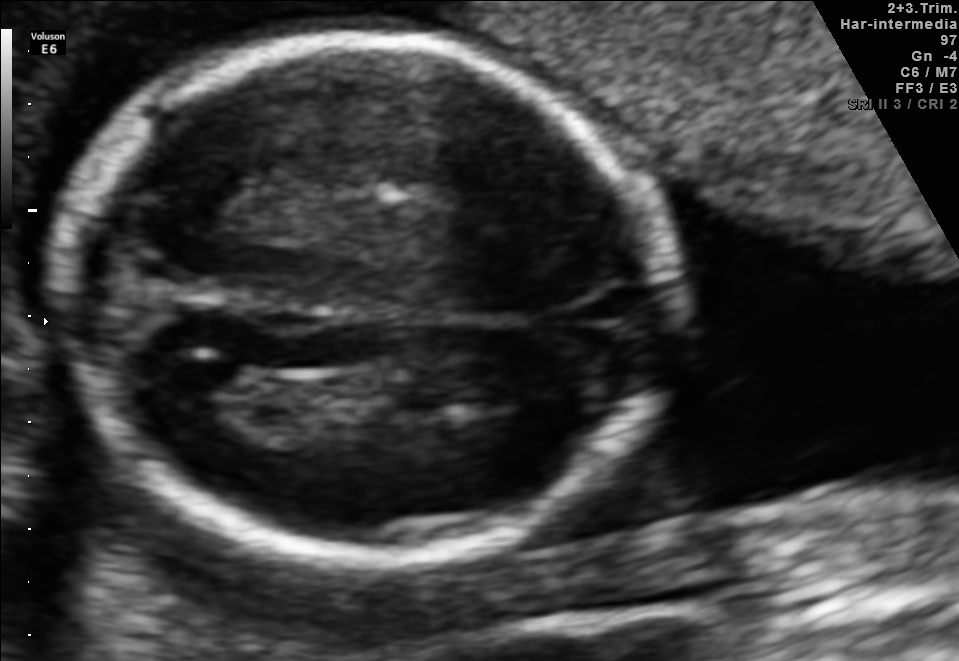
Fetal brain, trans-thalamic plane. Where is the lateral ventricle?

Lateral ventricle bounding box: [226,379,361,433]